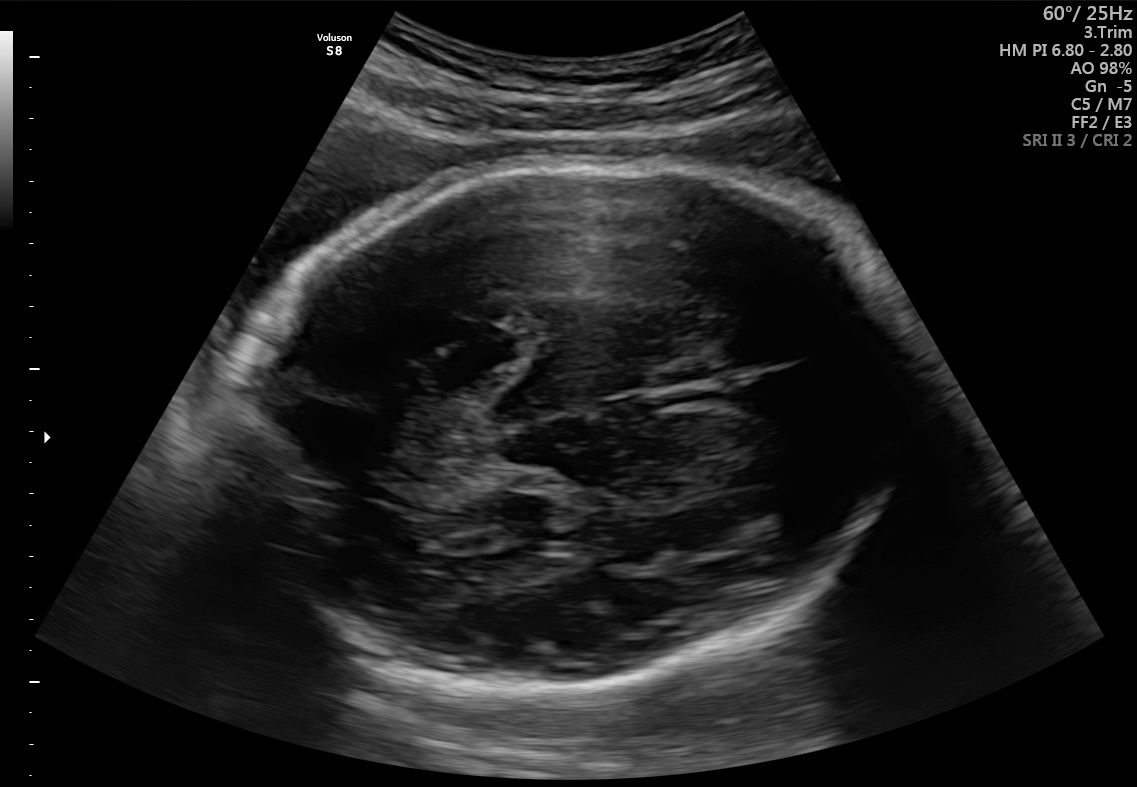
Fetal brain, trans-thalamic plane. Where is the fetal head?

Head bounding box: [243,163,894,686]